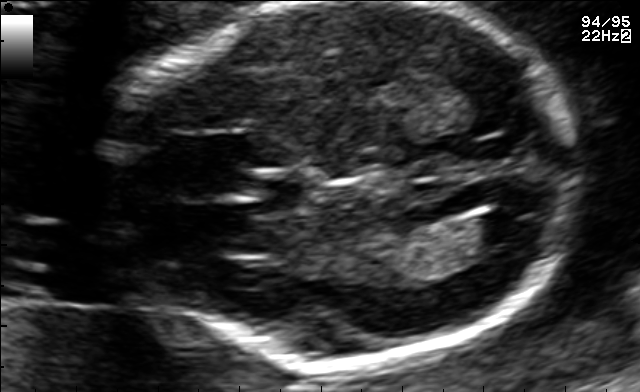
Fetal brain, trans-ventricular plane. Locate the lateral ventricle.

Lateral ventricle: [467,202,537,250]